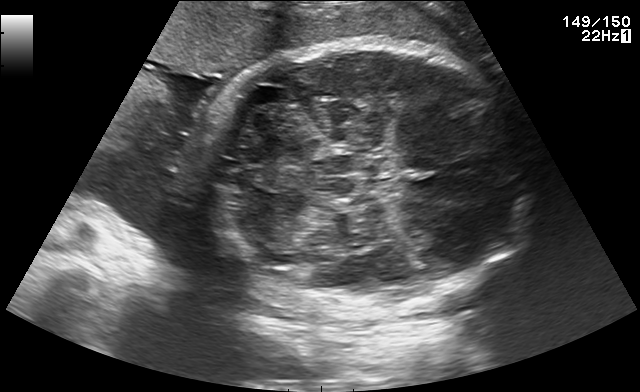
Identify the standard plane in this ultrasound image: fetal abdomen, fetal brain, fetal femur, fetal thorax, maternal cervix, or other. If it's fetal brain and one of the three standard brain planes (trans-thalamic, trans-cerebellum, trans-ventricular), name which.

Fetal brain (trans-cerebellum plane)